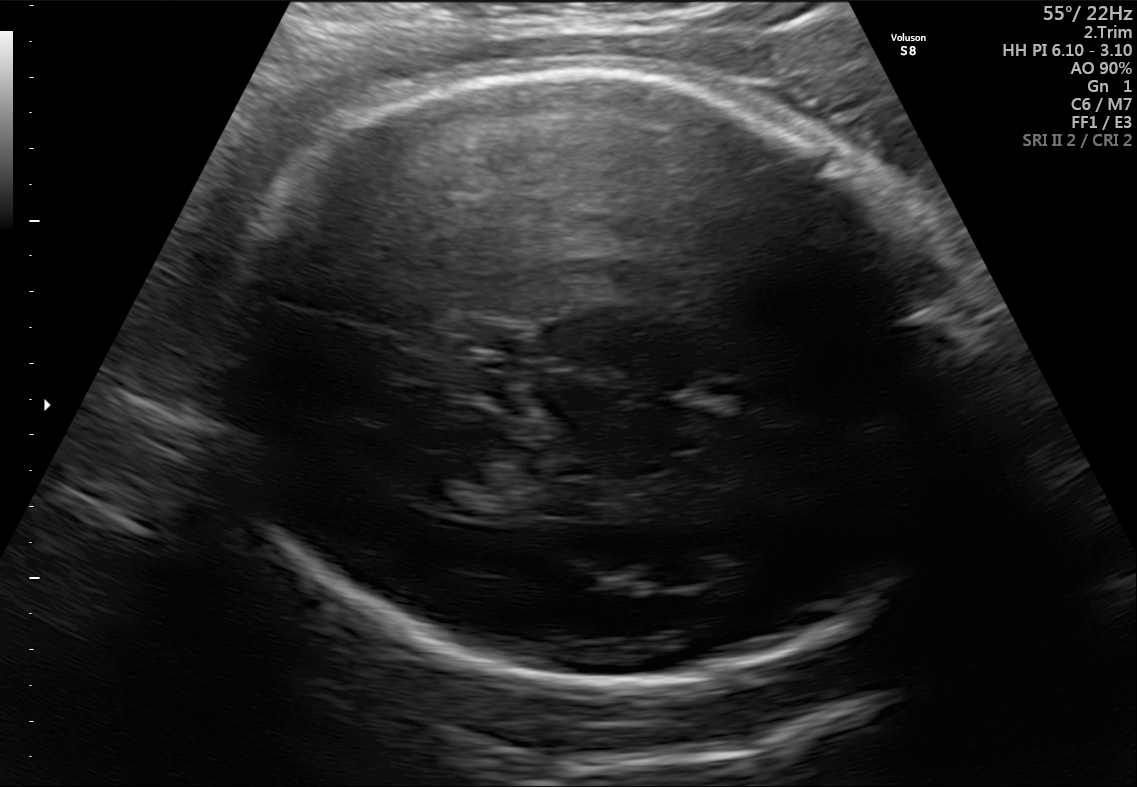
In this fetal brain, trans-thalamic plane, give the bounding box of the fetal head.

[213,70,988,681]